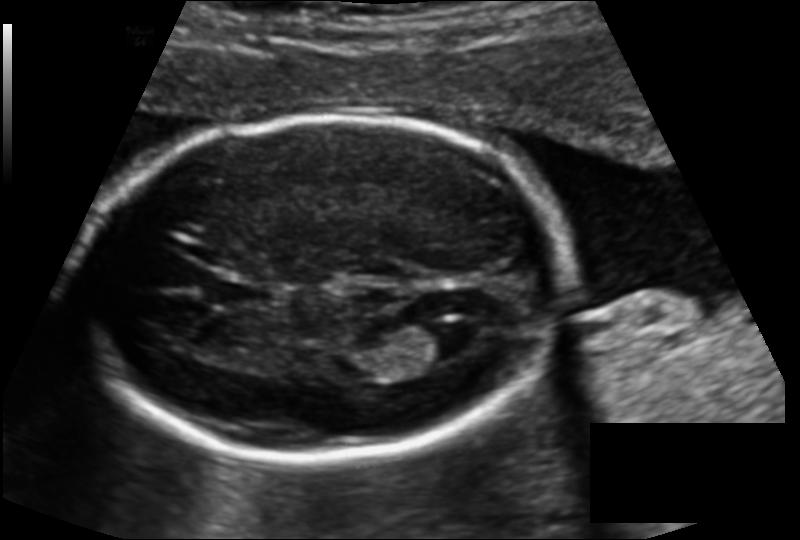
Fetal head ultrasound. Image width: 109.1 mm. Locate the lateral ventricle.

Lateral ventricle: [407,315,477,367]